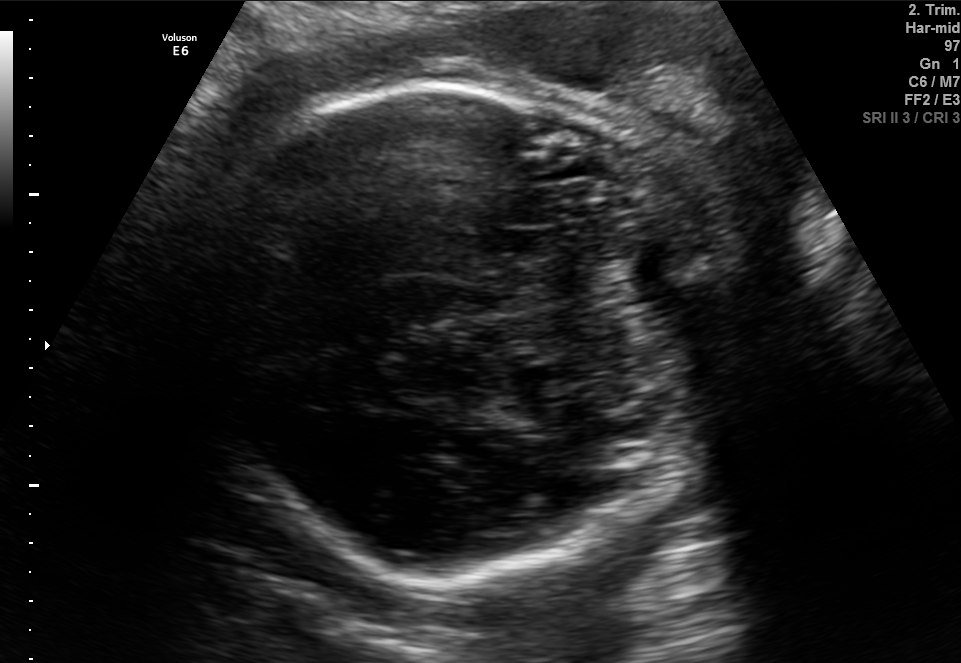
In this fetal brain, trans-cerebellum plane, give bounding boxes for the head outline, cavum septum pellucidum (CSP), and lateral ventricle (LV), where visible.

Head: [204,80,710,581]